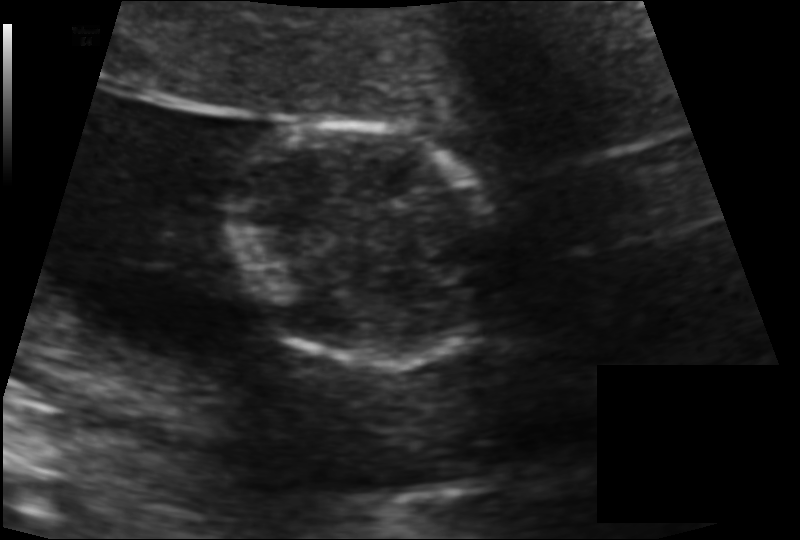
Measure the fetal head circumference shown in this ultrasound image. Image width: 91.8 mm.

Head circumference: 96.8 mm.